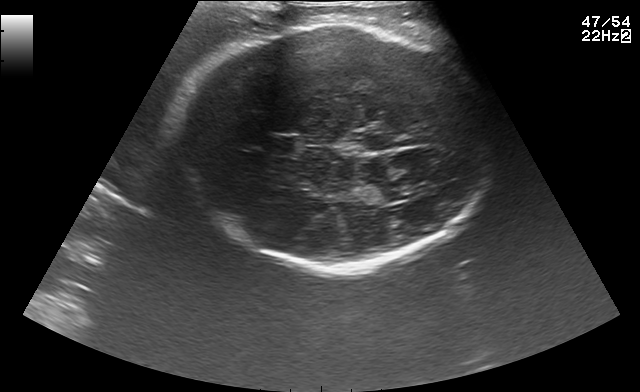
In this fetal brain, trans-thalamic plane, give bounding boxes for the head outline, cavum septum pellucidum (CSP), and lateral ventricle (LV), where visible.

Head: [177,23,487,267]
CSP: [266,136,295,153]
Lateral ventricle: [356,175,412,209]